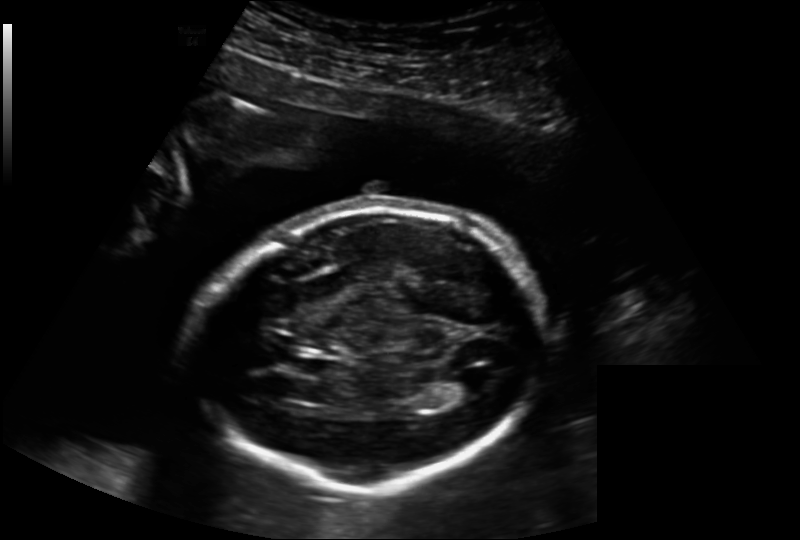
In this fetal head ultrasound, give bounding boxes for the head outline, cavum septum pellucidum (CSP), and lateral ventricle (LV), where visible. Image width: 161.7 mm.

Head: [194,208,543,486]
CSP: [286,351,333,380]
Lateral ventricle: [445,367,490,404]